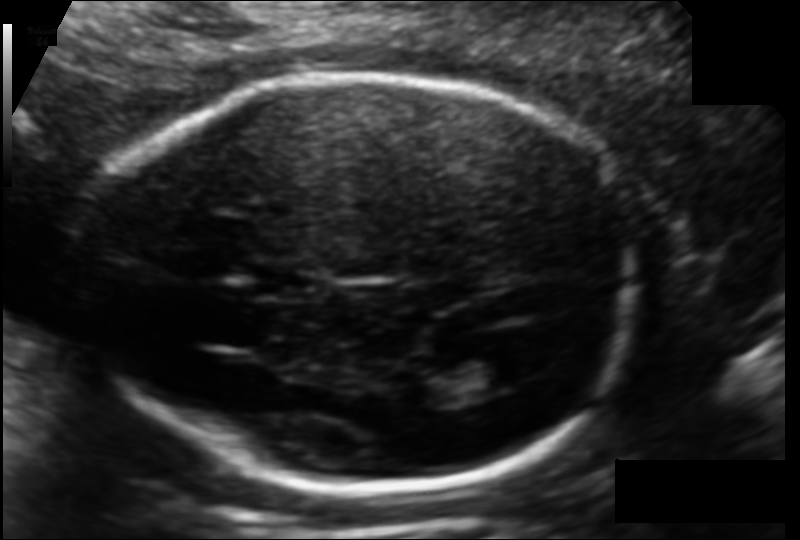
Fetal head ultrasound. Image width: 90.5 mm. Locate the cavum septum pellucidum.

CSP: [251,265,317,298]